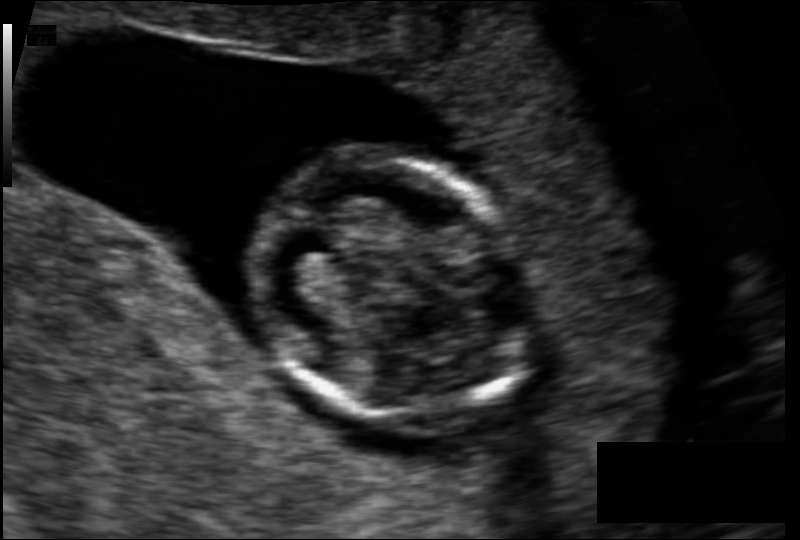
Estimate the fetal head circumference from this 2D ultrasound. Image width: 75.6 mm.

Head circumference: 84.6 mm.